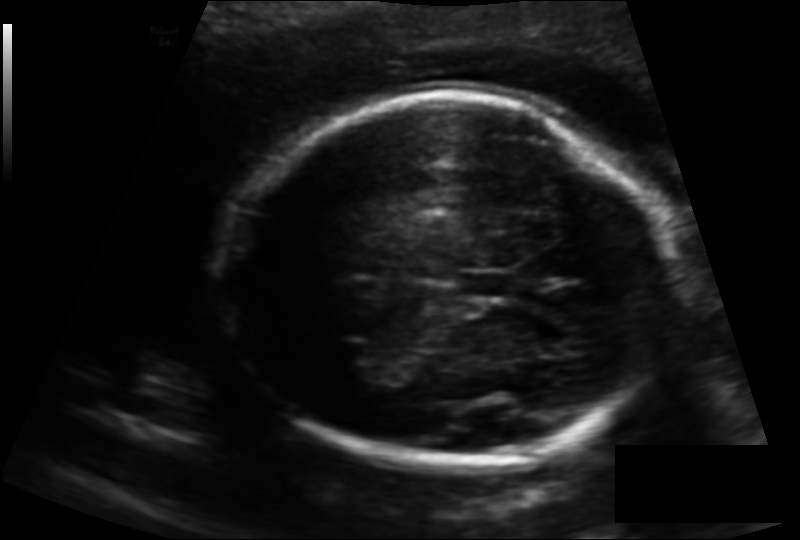
Fetal head ultrasound. Image width: 112.7 mm. Locate the fetal head and, if visible, the cavum septum pellucidum (CSP) and lateral ventricle (LV). Give bounding boxes as [x1,y1,x2,y2].

Head: [224,95,677,465]
CSP: [461,270,515,299]
Lateral ventricle: [325,340,387,383]